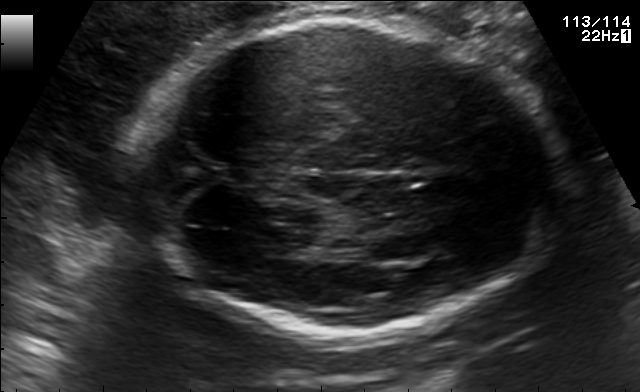
Fetal brain, trans-thalamic plane. Give [x1,y1,x2,y2] bounding boxes for each visible structure among: fetal head, CSP, LV.

Head: [140,21,564,334]